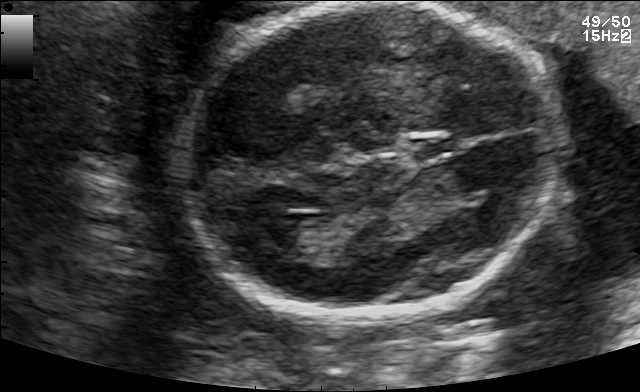
Fetal brain, trans-ventricular plane. Where is the cavum septum pellucidum?

CSP bounding box: [407,133,462,162]